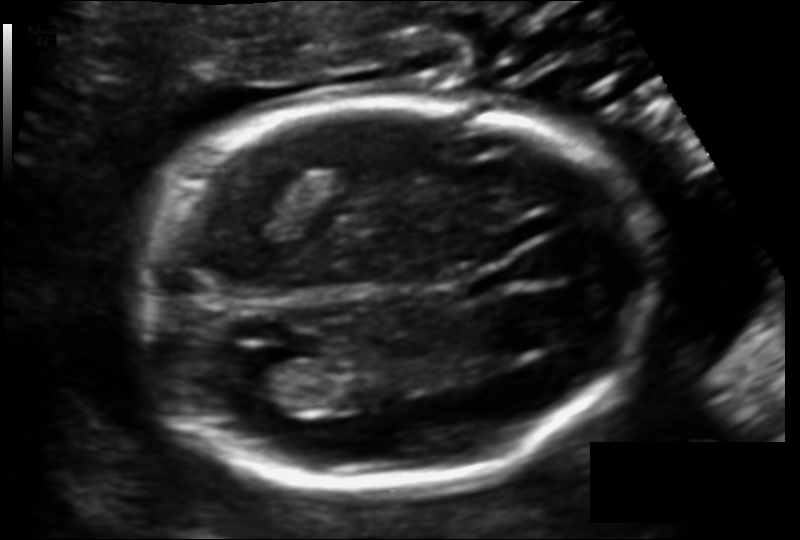
Fetal head ultrasound. Image width: 97.3 mm. Give [x1,y1,x2,y2] bounding boxes for each visible structure among: fetal head, CSP, LV.

Head: [138,100,649,491]
Lateral ventricle: [241,357,319,413]